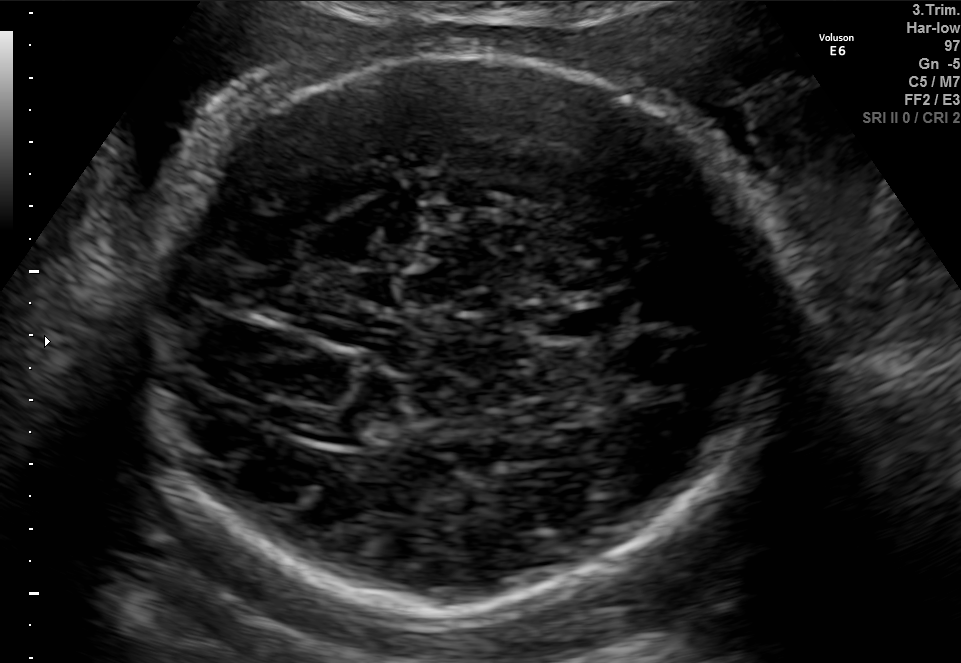
In this fetal brain, trans-thalamic plane, give bounding boxes for the head outline, cavum septum pellucidum (CSP), and lateral ventricle (LV), where visible.

Head: [144,56,791,619]
CSP: [544,305,611,342]
Lateral ventricle: [290,404,368,447]